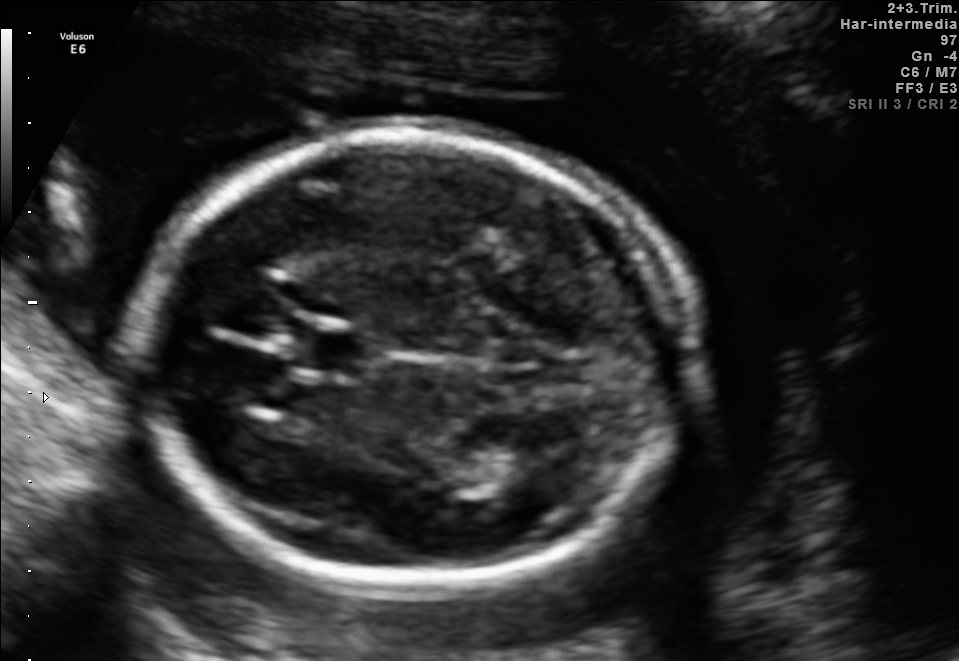
Fetal brain, trans-thalamic plane. Locate the fetal head.

Head: [142,133,687,586]